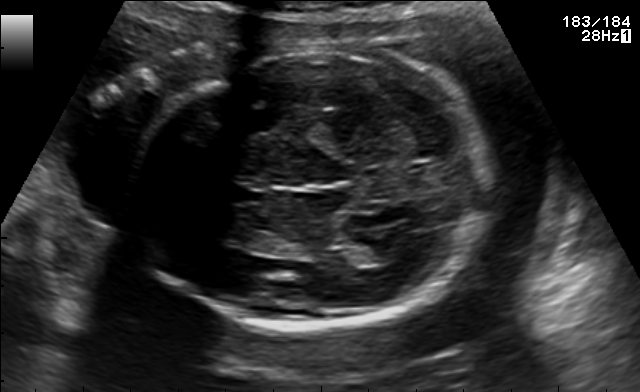
In this fetal brain, trans-thalamic plane, give the bounding box of the lateral ventricle.

[354,245,396,267]